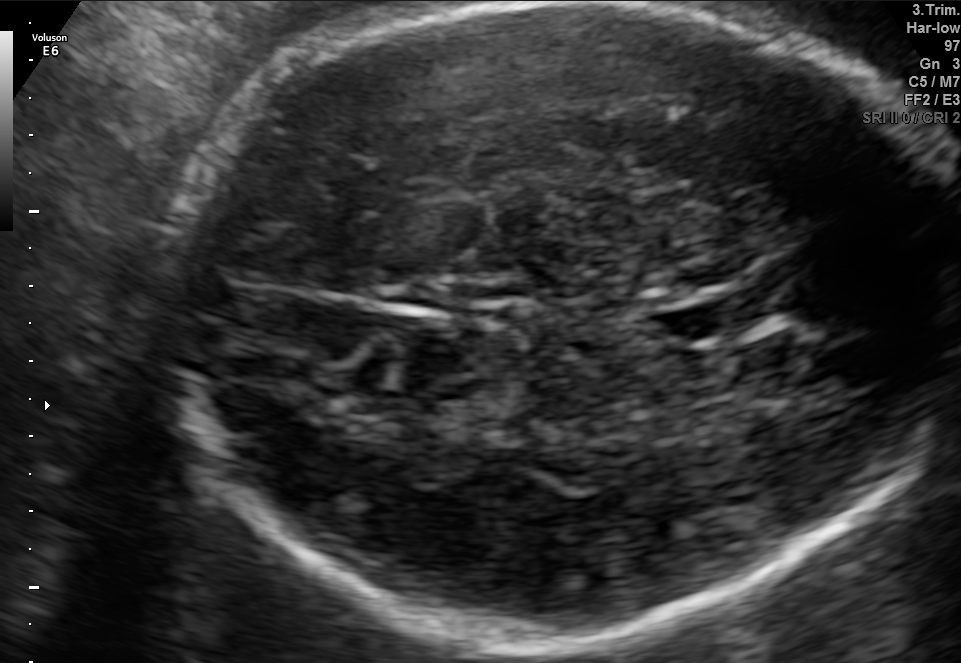
Classify this ultrasound image as one of these — fetal abdomen, fetal brain, fetal femur, fetal thorax, maternal cervix, or other. If it's fetal brain and one of the three standard brain planes (trans-thalamic, trans-cerebellum, trans-ventricular), name which.

Fetal brain (trans-thalamic plane)